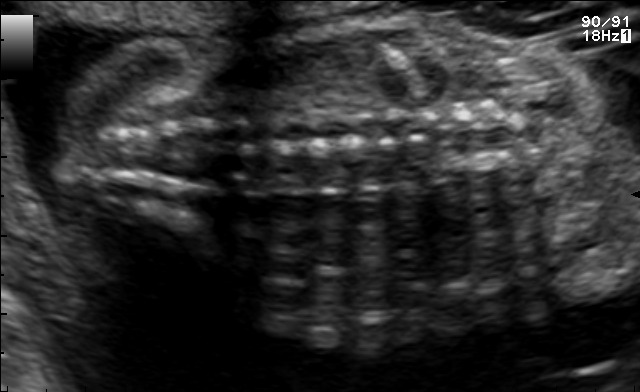
Identify the standard plane in this ultrasound image: fetal abdomen, fetal brain, fetal femur, fetal thorax, maternal cervix, or other. If it's fetal brain and one of the three standard brain planes (trans-thalamic, trans-cerebellum, trans-ventricular), name which.

Other